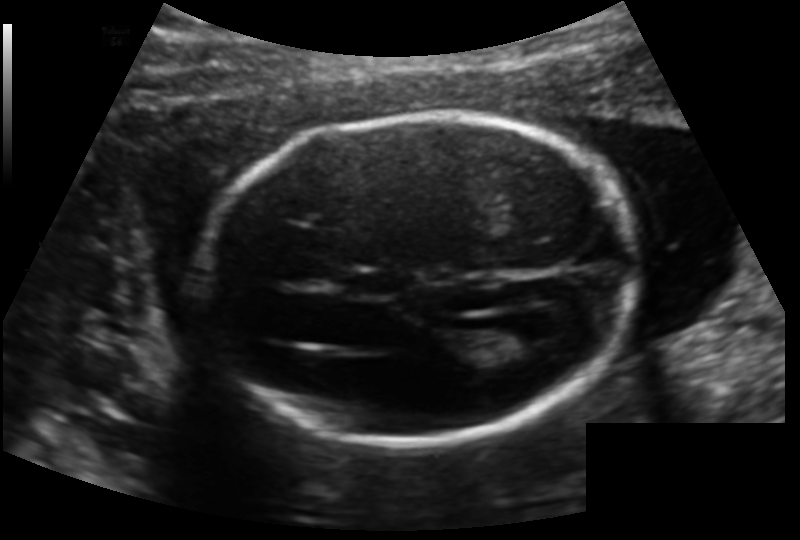
Fetal head ultrasound. Image width: 112.1 mm. Locate the cavum septum pellucidum.

CSP: [348,270,401,297]